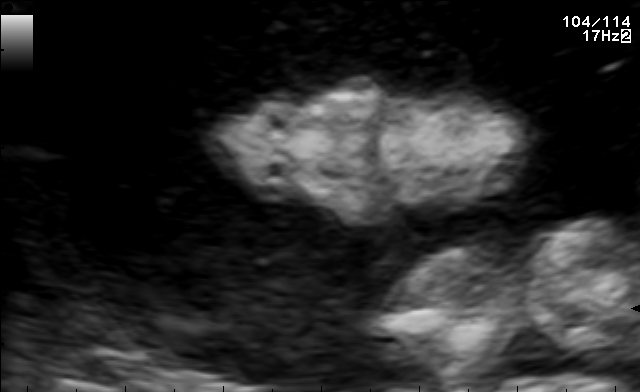
This is a 2D ultrasound frame. Does it show fetal abdomen, fetal brain, fetal femur, fetal thorax, maternal cervix, or other? If it's fetal brain and one of the three standard brain planes (trans-thalamic, trans-cerebellum, trans-ventricular), name which.

Other